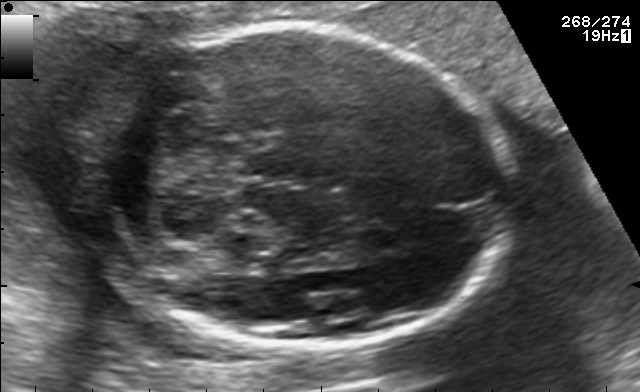
In this fetal brain, trans-cerebellum plane, give bounding boxes for the head outline, cavum septum pellucidum (CSP), and lateral ventricle (LV), where visible.

Head: [91,26,511,348]